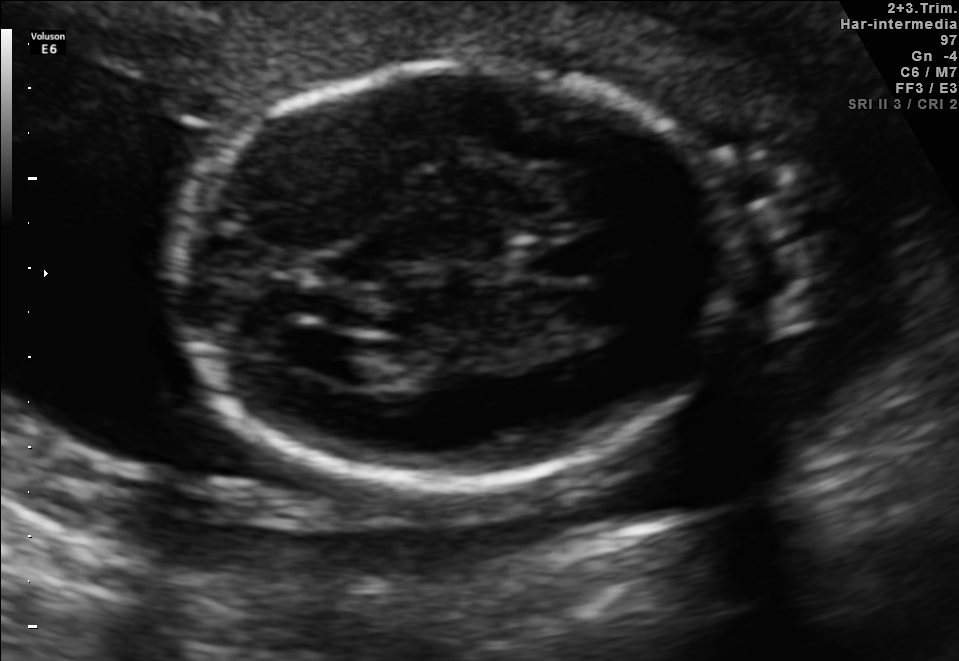
In this fetal brain, trans-ventricular plane, give the bounding box of the cavum septum pellucidum.

[510,239,592,278]